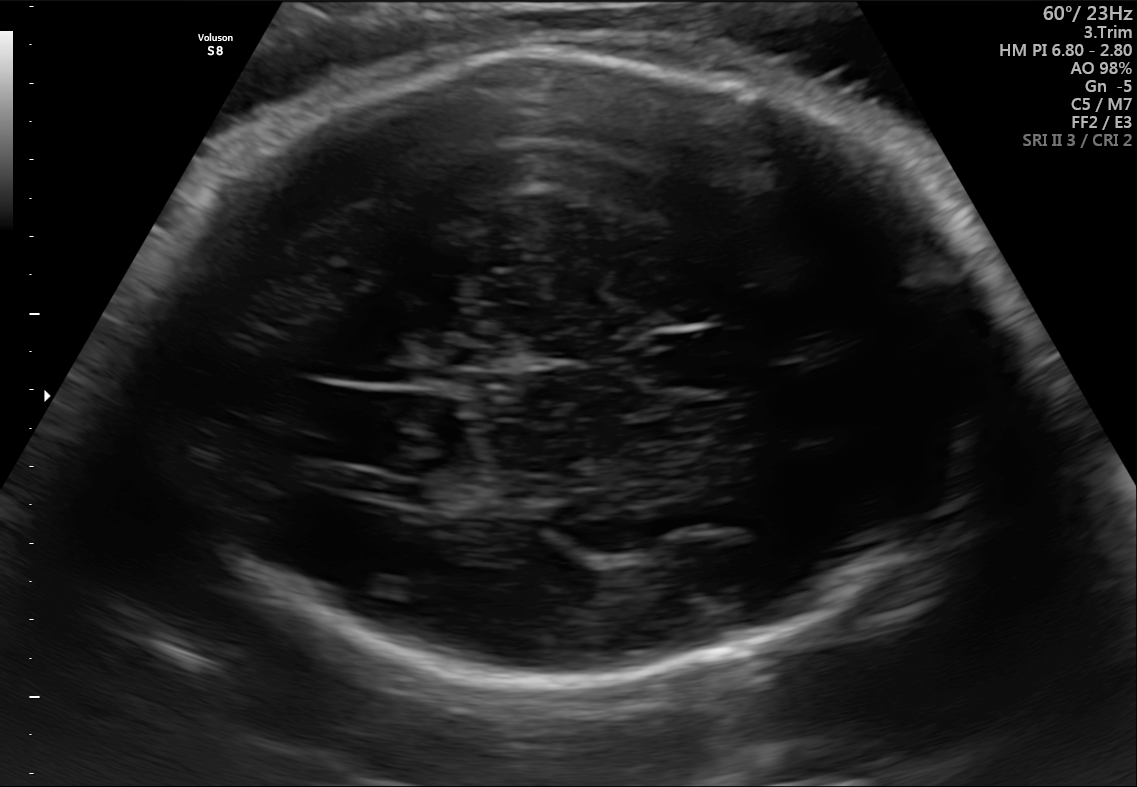
Fetal brain, trans-thalamic plane. Locate the fetal head and, if visible, the cavum septum pellucidum (CSP) and lateral ventricle (LV). Give bounding boxes as [x1,y1,x2,y2].

Head: [158,51,989,676]
CSP: [648,334,741,388]
Lateral ventricle: [372,470,438,514]